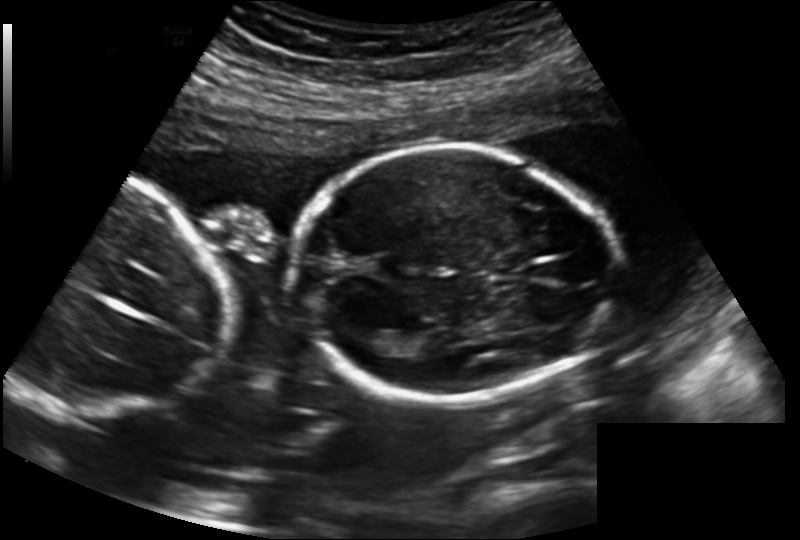
Fetal head ultrasound. Image width: 146.1 mm. Where is the fetal head?

Head bounding box: [288,146,617,400]